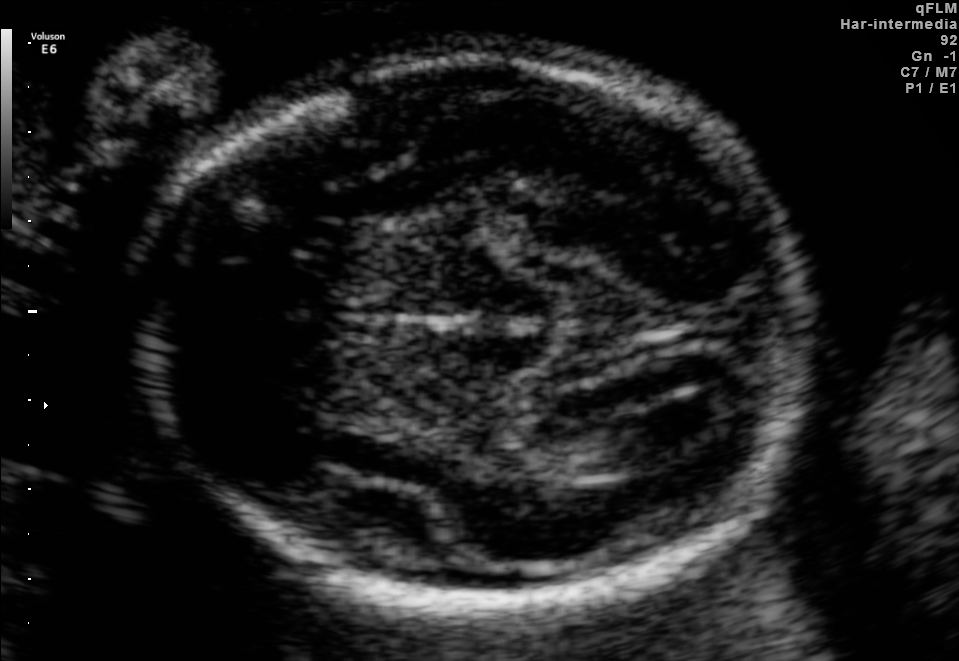
In this fetal brain, trans-thalamic plane, give bounding boxes for the head outline, cavum septum pellucidum (CSP), and lateral ventricle (LV), where visible.

Head: [134,56,817,601]
Lateral ventricle: [554,395,710,481]